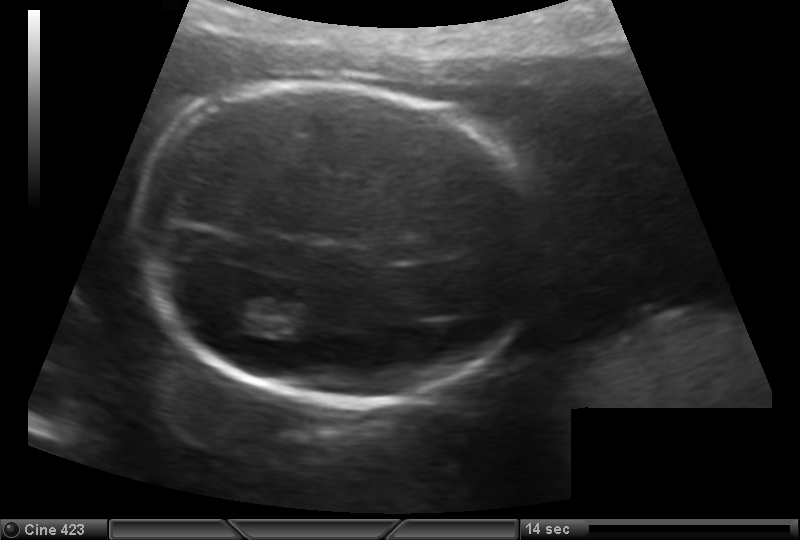
From this fetal ultrasound, estimate the head circumference (image width 117.9 mm).

Head circumference: 177.4 mm.